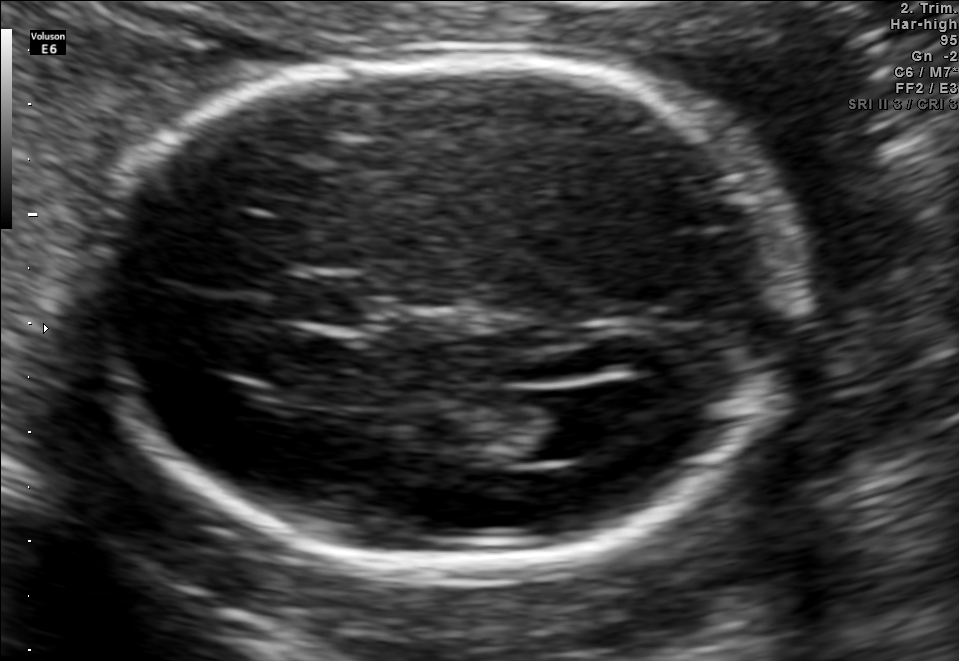
Fetal brain, trans-ventricular plane. Locate the lateral ventricle.

Lateral ventricle: [518,386,629,462]